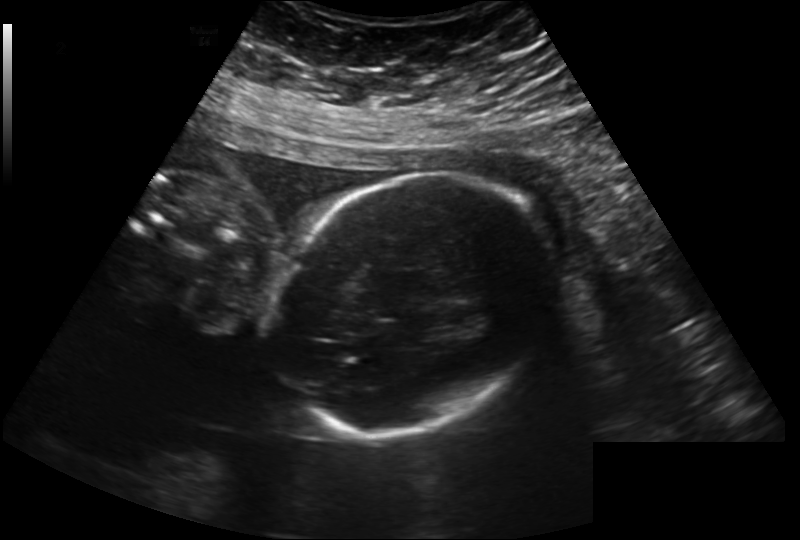
Estimate the fetal head circumference from this 2D ultrasound. Image width: 177.4 mm.

Head circumference: 193.0 mm.